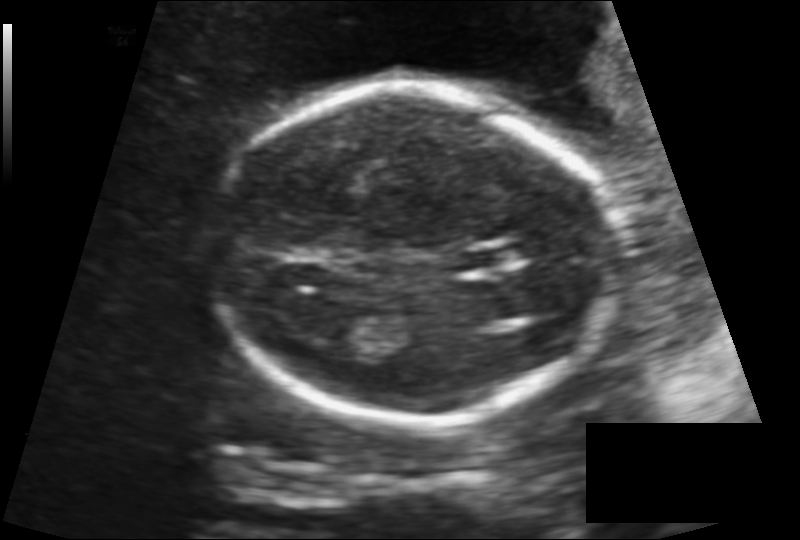
What is the fetal head circumference? Image width is 110.1 mm.

168.3 mm